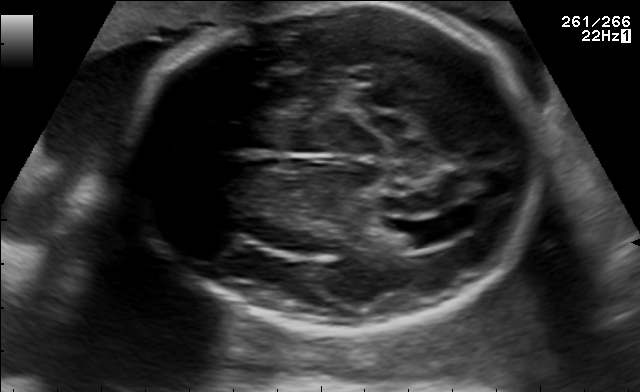
Fetal brain, trans-ventricular plane. Locate the fetal head and, if visible, the cavum septum pellucidum (CSP) and lateral ventricle (LV). Give bounding boxes as [x1,y1,x2,y2].

Head: [125,4,552,332]
Lateral ventricle: [392,211,465,256]